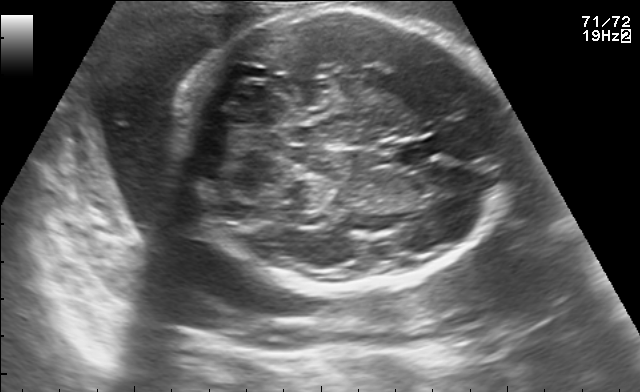
Fetal brain, trans-cerebellum plane. Where is the cavum septum pellucidum?

CSP bounding box: [389,134,441,169]